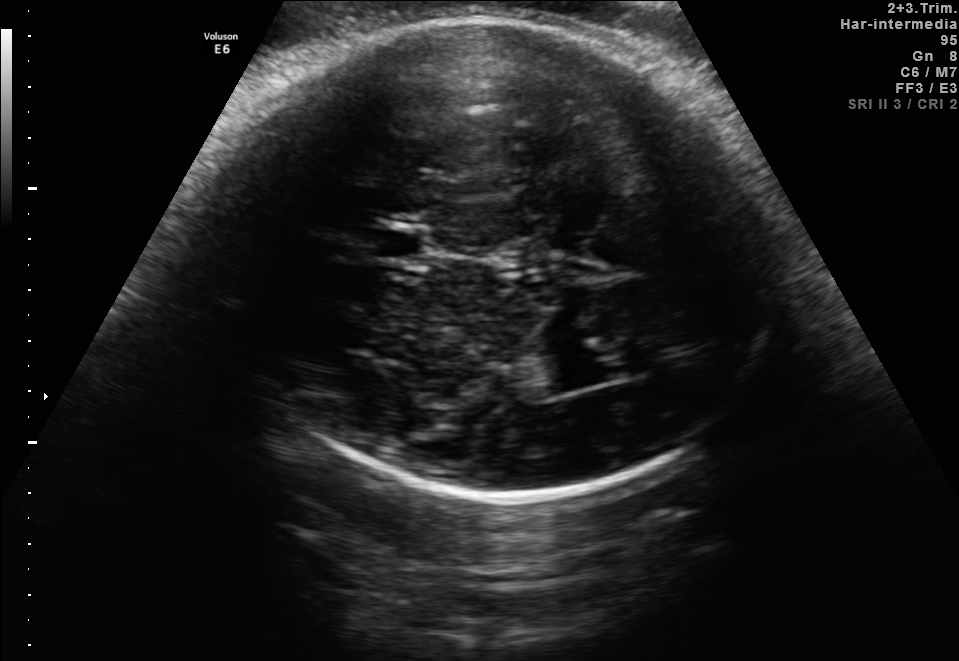
In this fetal brain, trans-thalamic plane, give the bounding box of the cavum septum pellucidum.

[373,230,423,260]